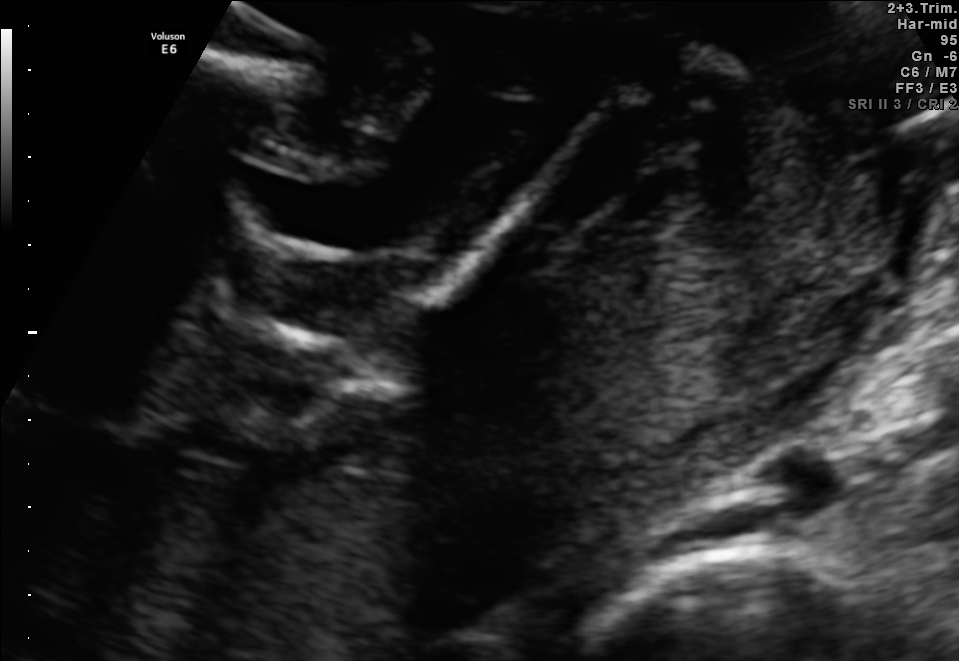
Identify the standard plane in this ultrasound image: fetal abdomen, fetal brain, fetal femur, fetal thorax, maternal cervix, or other. If it's fetal brain and one of the three standard brain planes (trans-thalamic, trans-cerebellum, trans-ventricular), name which.

Other